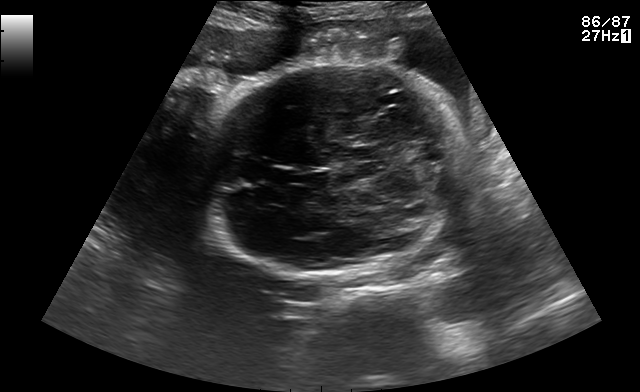
Which standard ultrasound plane is shown: fetal abdomen, fetal brain, fetal femur, fetal thorax, maternal cervix, or other? If it's fetal brain and one of the three standard brain planes (trans-thalamic, trans-cerebellum, trans-ventricular), name which.

Fetal brain (trans-thalamic plane)